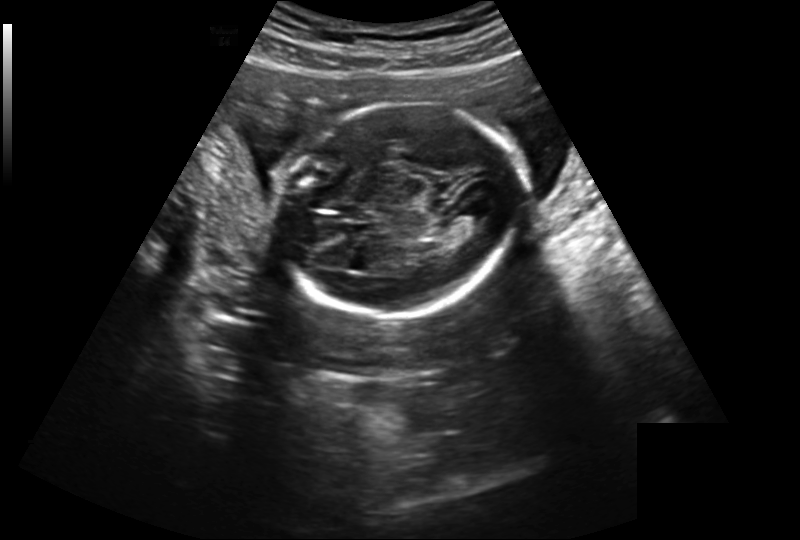
What is the fetal head circumference? Image width is 191.4 mm.

179.5 mm